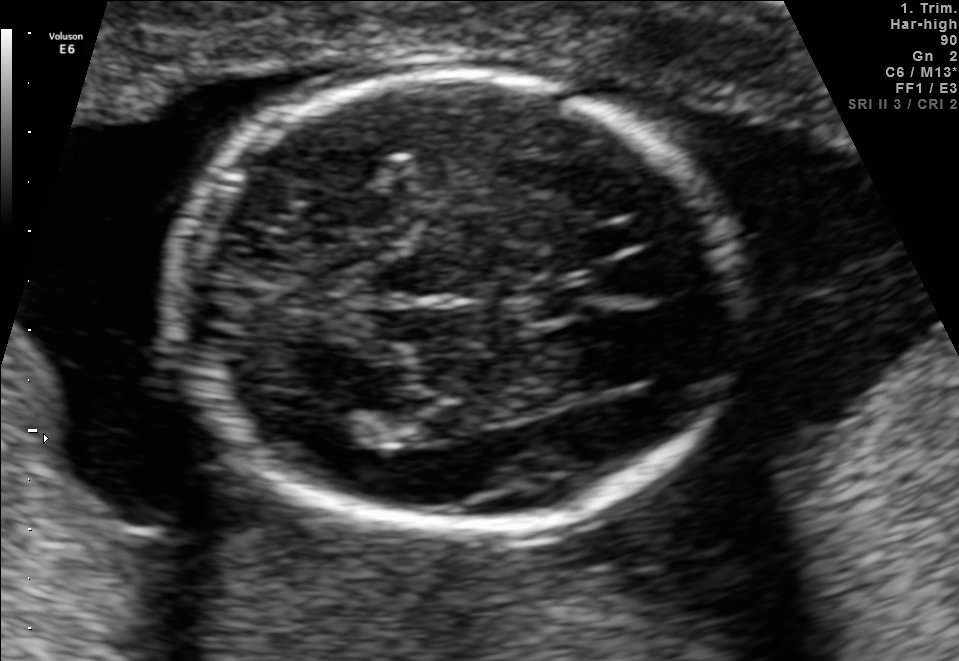
Fetal brain, trans-thalamic plane. Locate the cavum septum pellucidum.

CSP: [525,275,593,324]